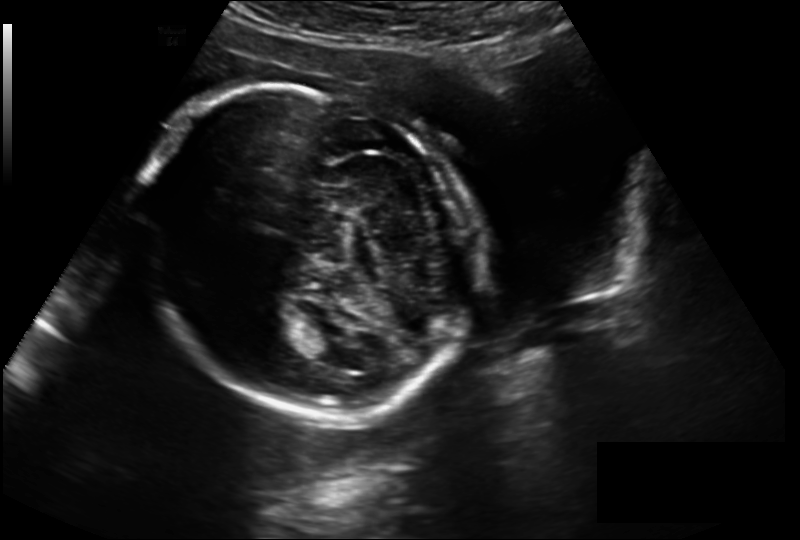
Fetal head ultrasound. Image width: 168.8 mm. Give [x1,y1,x2,y2] bounding boxes for each visible structure among: fetal head, CSP, LV.

Head: [141,85,465,422]